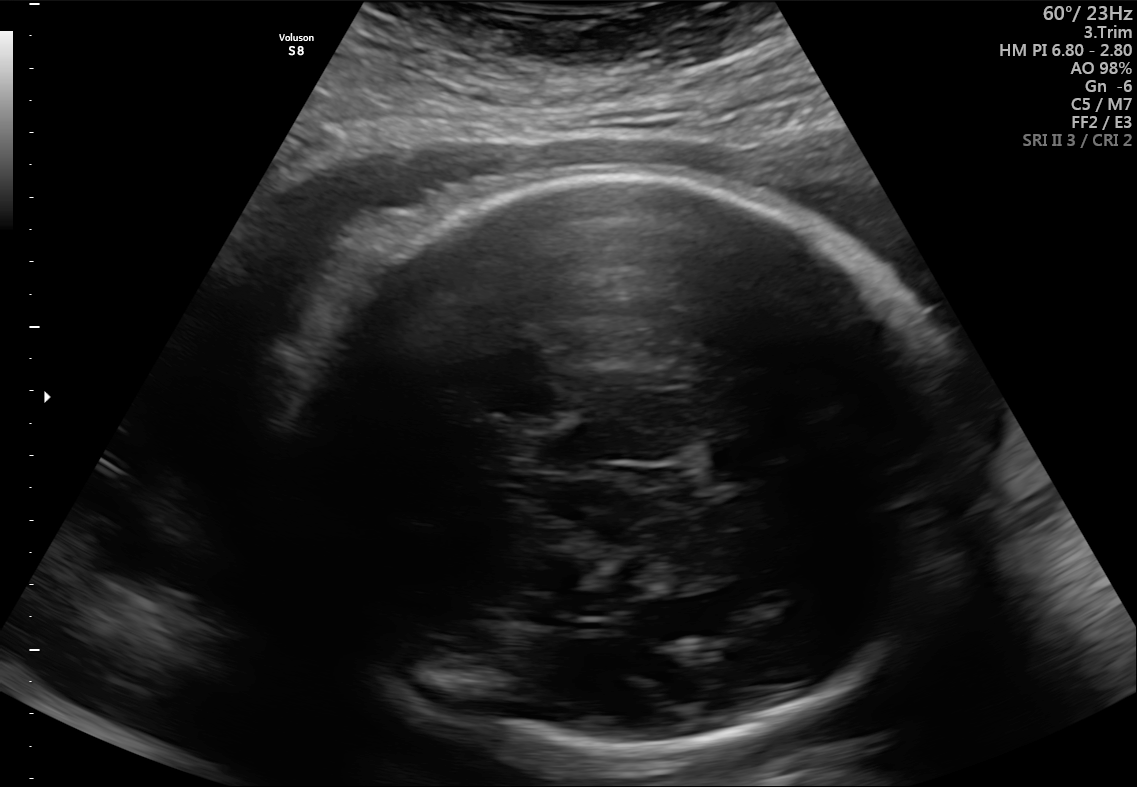
Fetal brain, trans-thalamic plane. Locate the fetal head.

Head: [299,173,969,757]